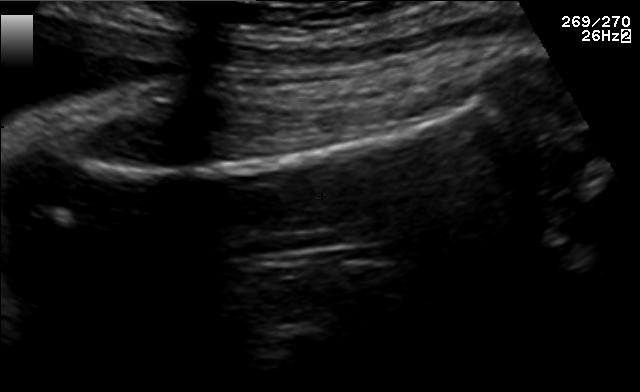
Classify this ultrasound image as one of these — fetal abdomen, fetal brain, fetal femur, fetal thorax, maternal cervix, or other. If it's fetal brain and one of the three standard brain planes (trans-thalamic, trans-cerebellum, trans-ventricular), name which.

Fetal femur